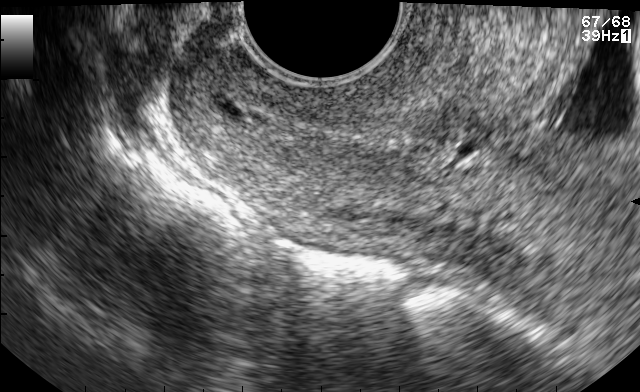
This is a 2D ultrasound frame. Does it show fetal abdomen, fetal brain, fetal femur, fetal thorax, maternal cervix, or other? If it's fetal brain and one of the three standard brain planes (trans-thalamic, trans-cerebellum, trans-ventricular), name which.

Maternal cervix